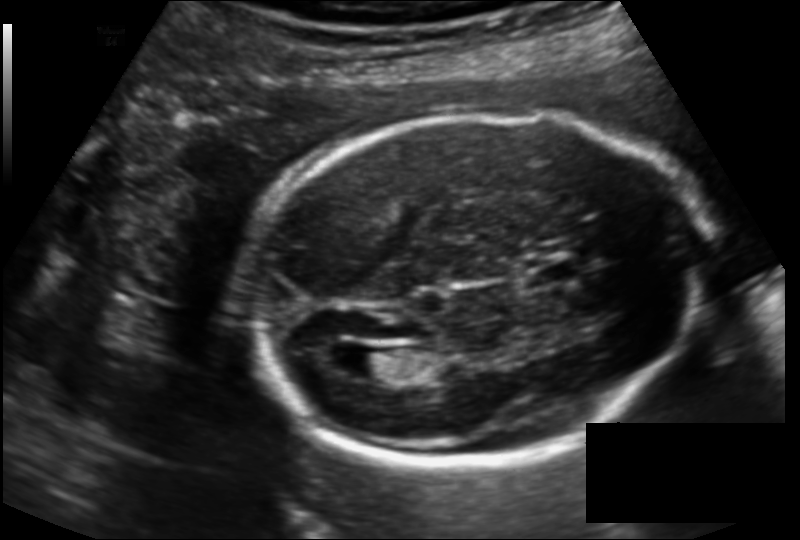
Fetal head ultrasound. Image width: 114.4 mm. Where is the fetal head?

Head bounding box: [242,110,708,464]